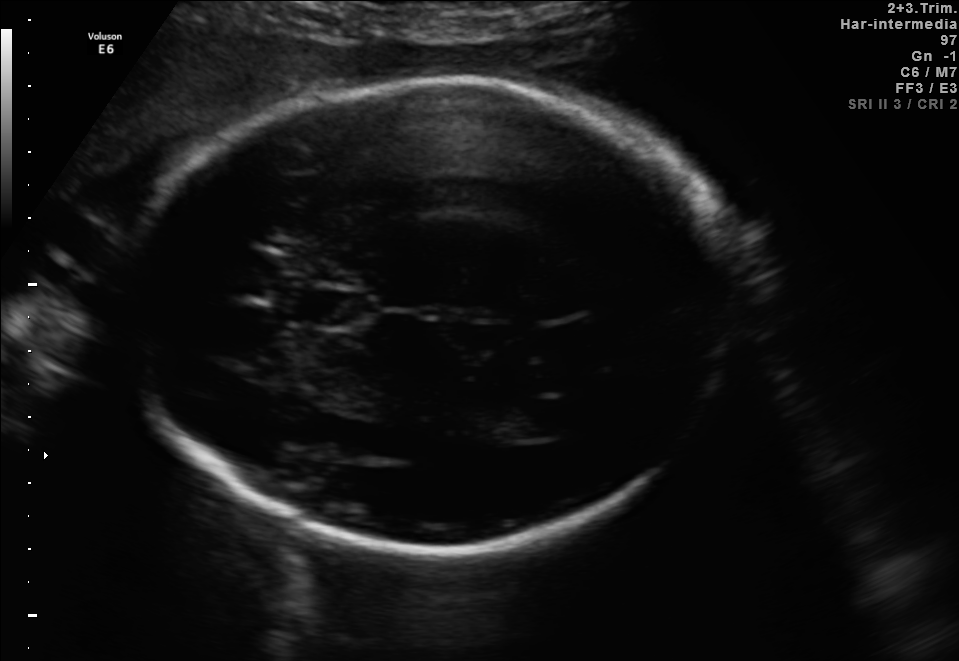
Fetal brain, trans-thalamic plane. Where is the lateral ventricle?

Lateral ventricle bounding box: [496,398,569,441]